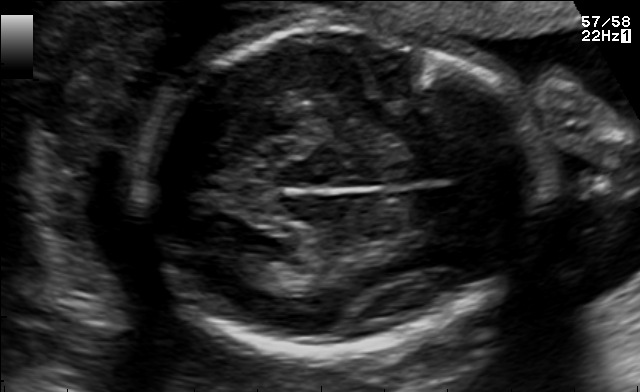
In this fetal brain, trans-thalamic plane, give bounding boxes for the head outline, cavum septum pellucidum (CSP), and lateral ventricle (LV), where visible.

Head: [143,24,522,353]